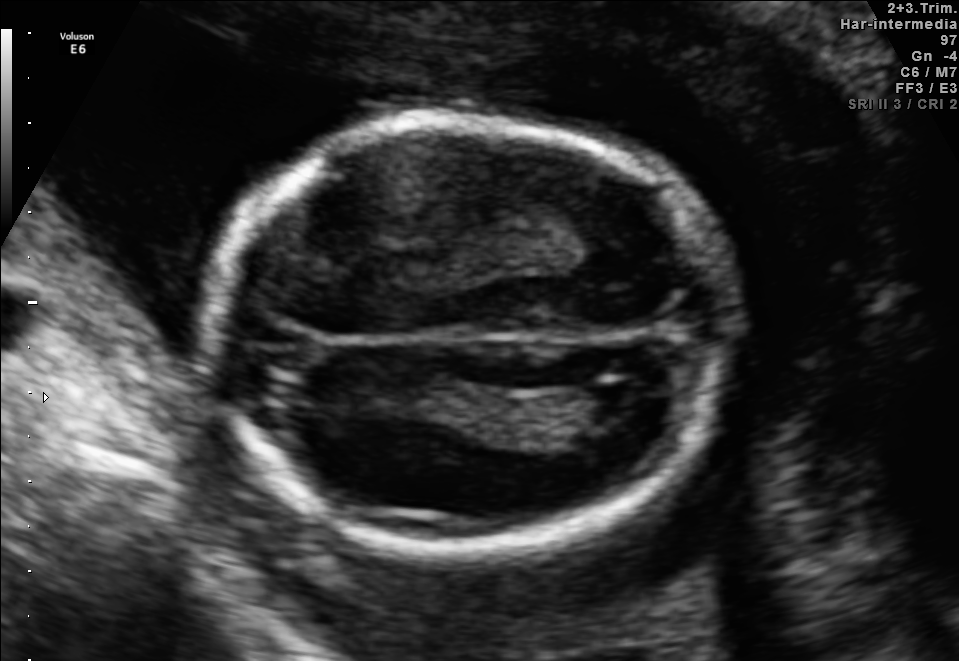
In this fetal brain, trans-ventricular plane, give the bounding box of the lateral ventricle.

[569,374,649,430]